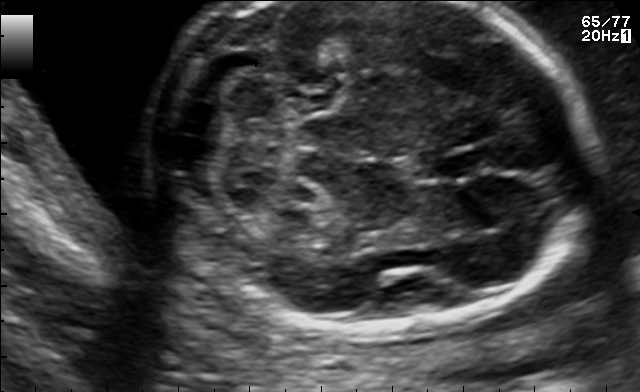
Fetal brain, trans-cerebellum plane. Where is the fetal head?

Head bounding box: [148,2,595,336]